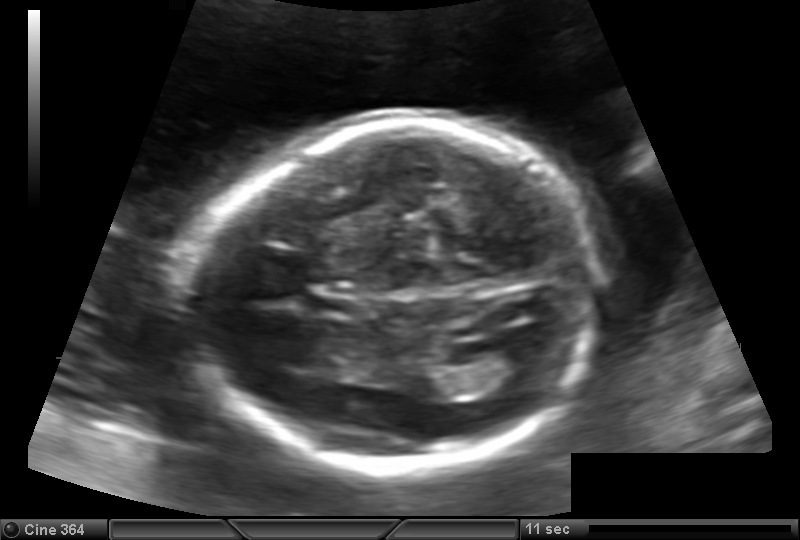
In this fetal head ultrasound, give the bounding box of the lateral ventricle. Image width: 115.2 mm.

[472,338,544,394]